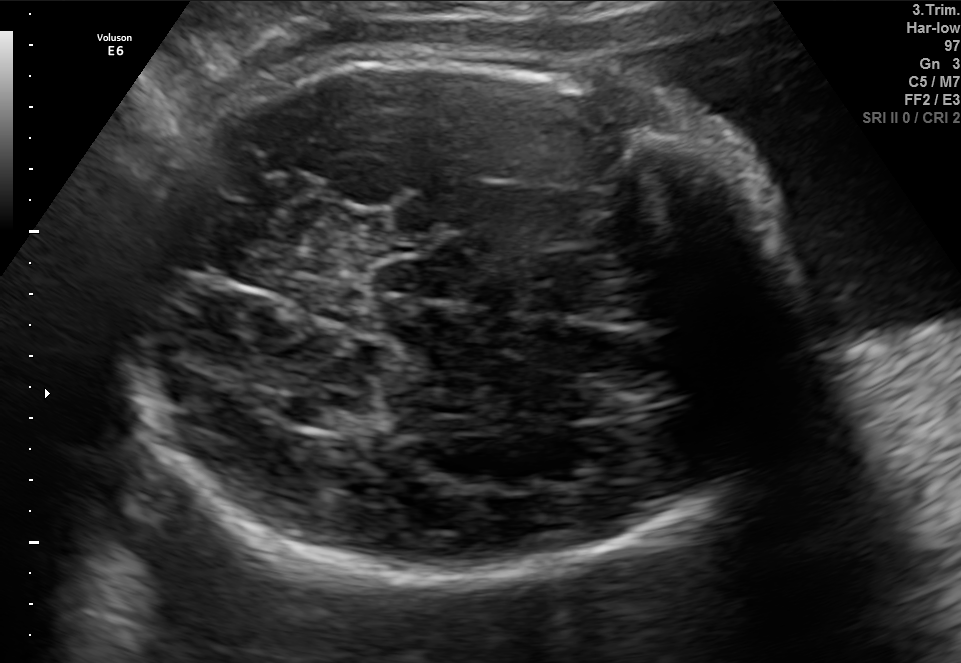
Fetal brain, trans-thalamic plane. Locate the fetal head and, if visible, the cavum septum pellucidum (CSP) and lateral ventricle (LV). Give bounding boxes as [x1,y1,x2,y2].

Head: [107,45,804,584]